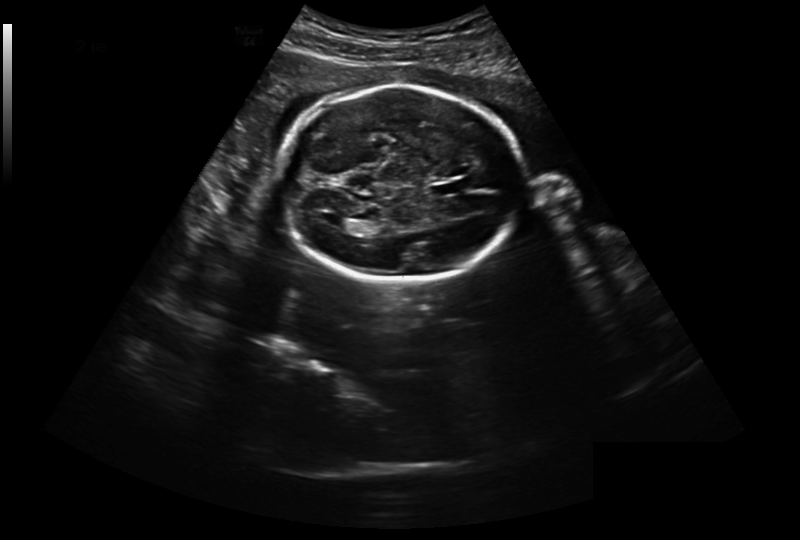
What is the fetal head circumference? Image width is 241.1 mm.

213.8 mm